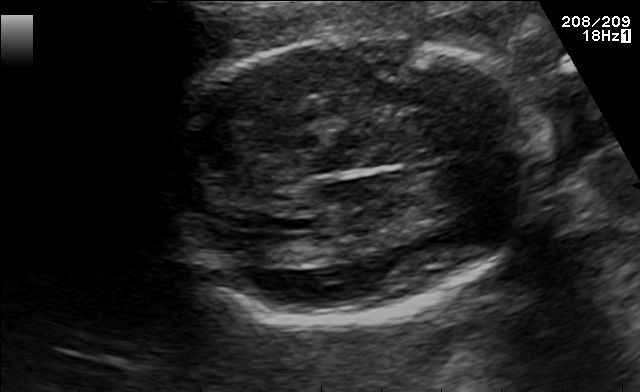
This is a 2D ultrasound frame. Does it show fetal abdomen, fetal brain, fetal femur, fetal thorax, maternal cervix, or other? If it's fetal brain and one of the three standard brain planes (trans-thalamic, trans-cerebellum, trans-ventricular), name which.

Fetal brain (trans-thalamic plane)